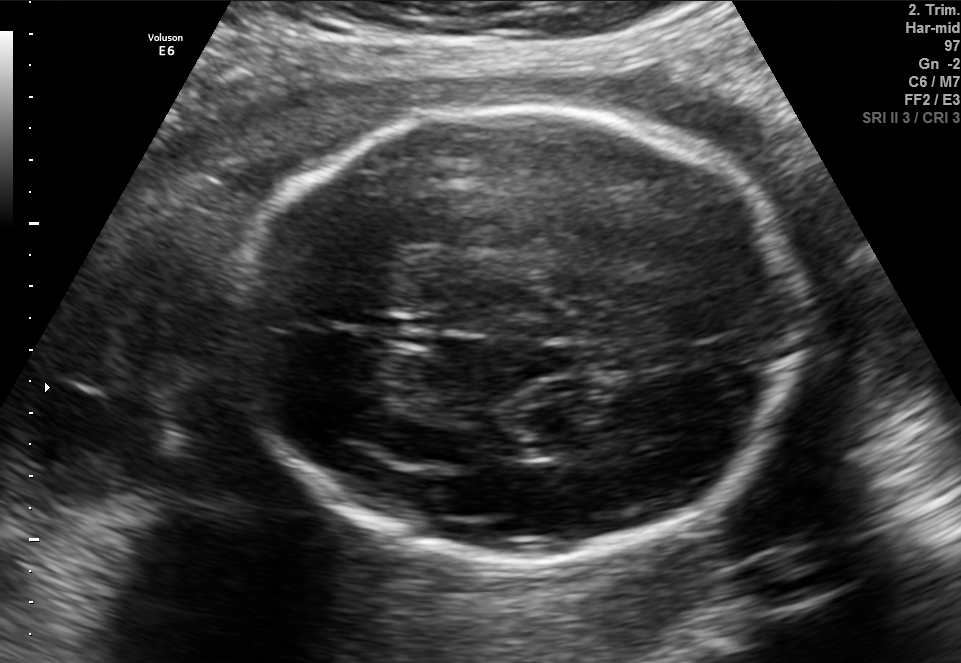
Fetal brain, trans-thalamic plane. Where is the fetal head?

Head bounding box: [220,107,799,558]